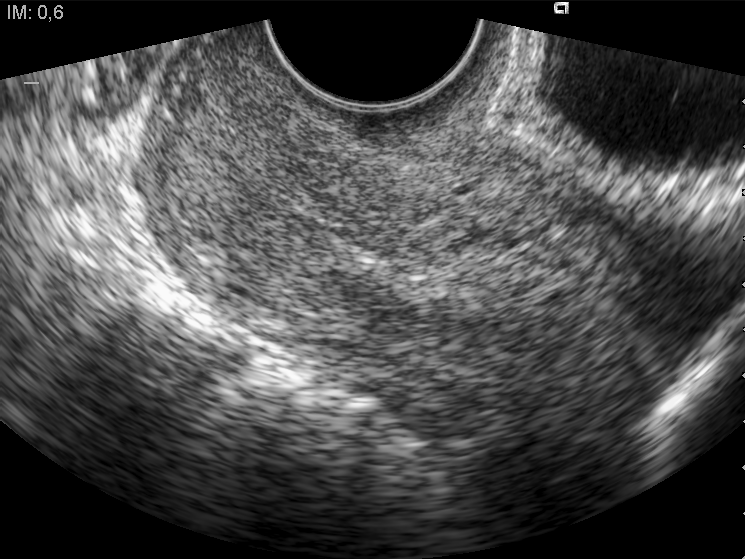
This is a 2D ultrasound frame. Does it show fetal abdomen, fetal brain, fetal femur, fetal thorax, maternal cervix, or other? If it's fetal brain and one of the three standard brain planes (trans-thalamic, trans-cerebellum, trans-ventricular), name which.

Maternal cervix